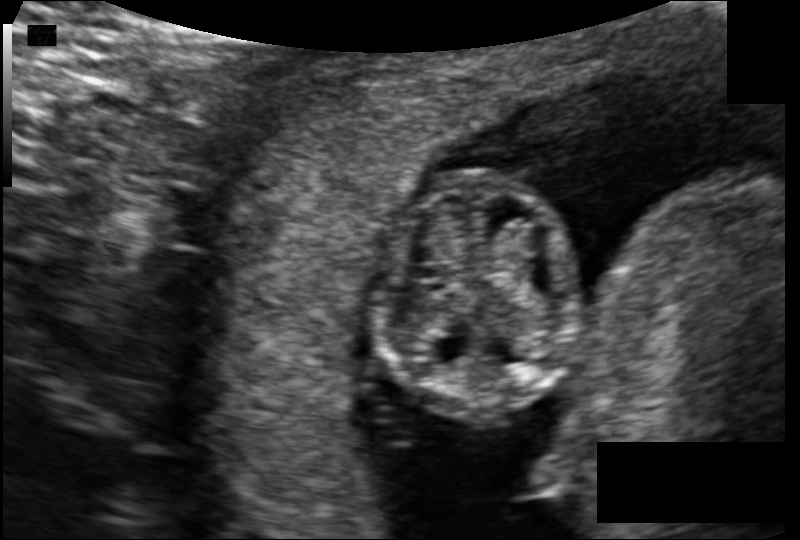
Measure the fetal head circumference shown in this ultrasound image. Image width: 81.0 mm.

Head circumference: 74.3 mm.